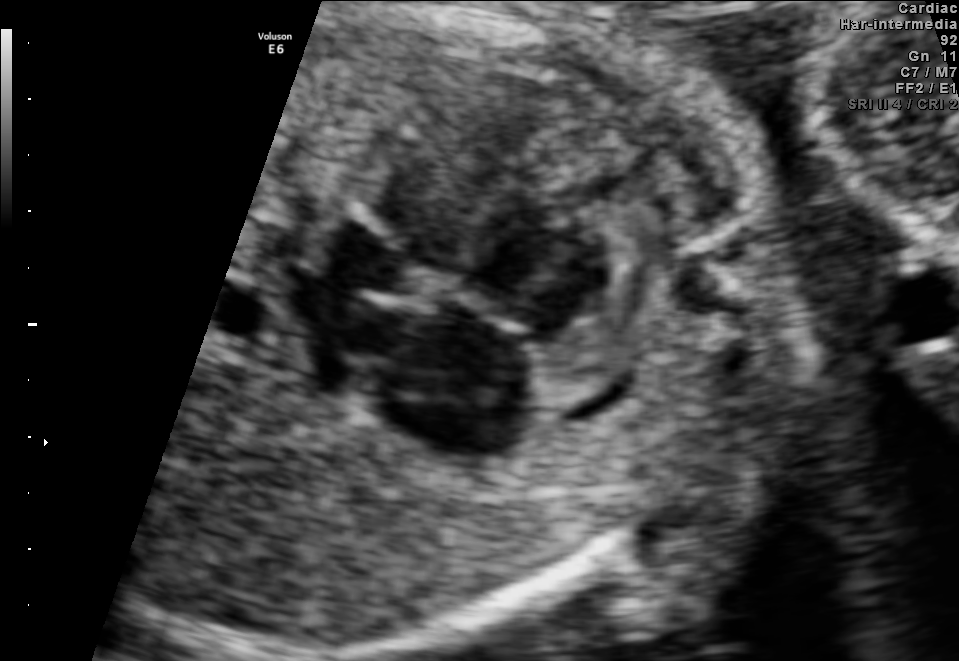
Classify this ultrasound image as one of these — fetal abdomen, fetal brain, fetal femur, fetal thorax, maternal cervix, or other. If it's fetal brain and one of the three standard brain planes (trans-thalamic, trans-cerebellum, trans-ventricular), name which.

Fetal thorax